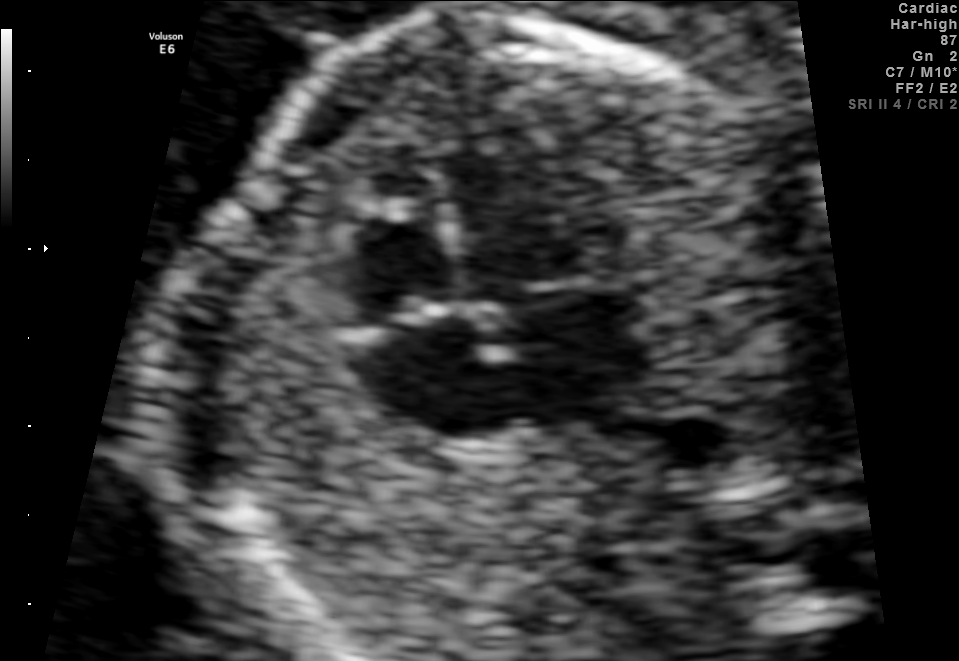
Classify this ultrasound image as one of these — fetal abdomen, fetal brain, fetal femur, fetal thorax, maternal cervix, or other. If it's fetal brain and one of the three standard brain planes (trans-thalamic, trans-cerebellum, trans-ventricular), name which.

Fetal thorax